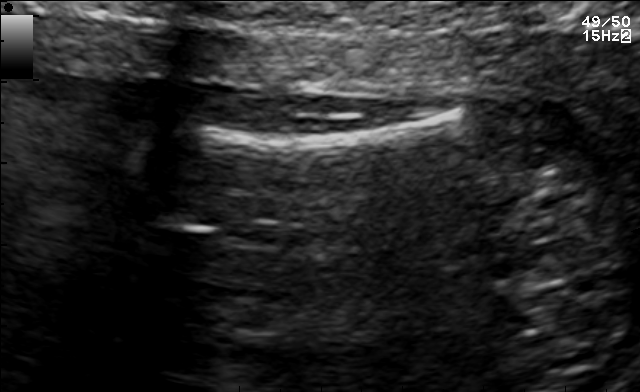
Classify this ultrasound image as one of these — fetal abdomen, fetal brain, fetal femur, fetal thorax, maternal cervix, or other. If it's fetal brain and one of the three standard brain planes (trans-thalamic, trans-cerebellum, trans-ventricular), name which.

Fetal femur